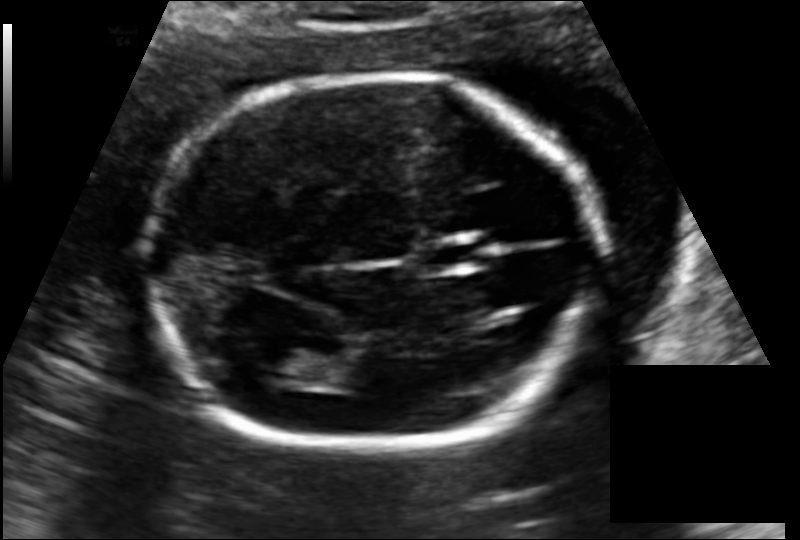
Estimate the fetal head circumference from this 2D ultrasound.

Head circumference: 170.5 mm (image width 101.6 mm).